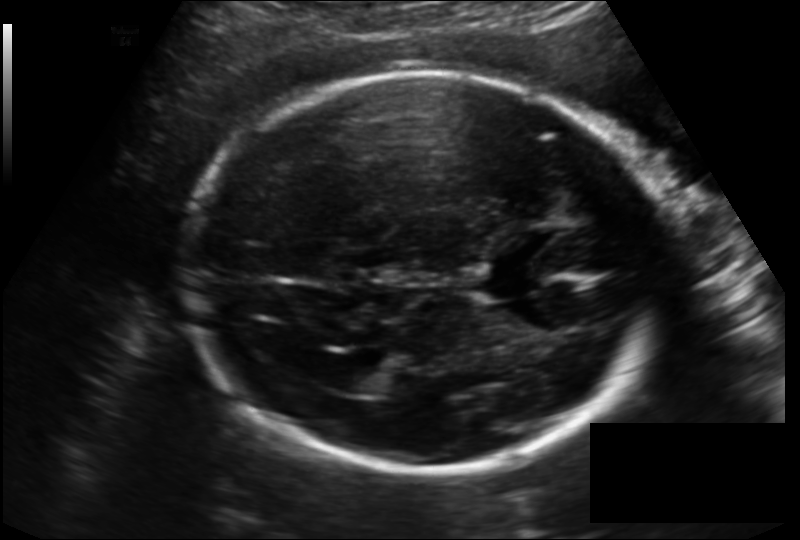
In this fetal head ultrasound, give the bounding box of the fetal head. Image width: 133.1 mm.

[189,74,663,476]